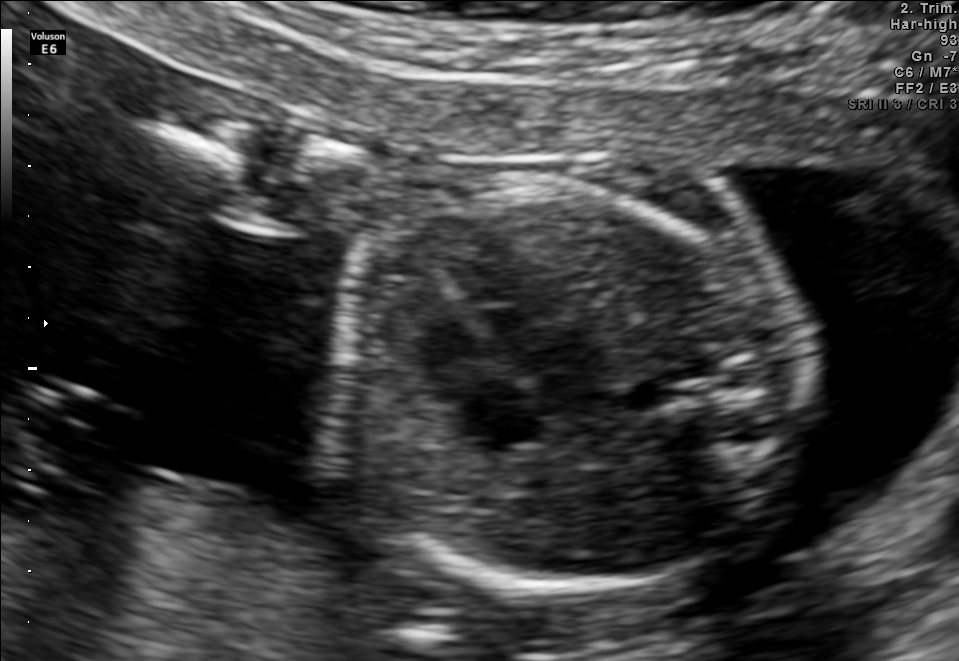
Which standard ultrasound plane is shown: fetal abdomen, fetal brain, fetal femur, fetal thorax, maternal cervix, or other? If it's fetal brain and one of the three standard brain planes (trans-thalamic, trans-cerebellum, trans-ventricular), name which.

Fetal thorax